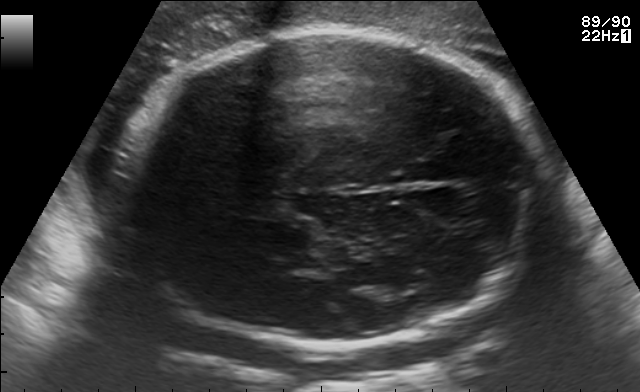
Fetal brain, trans-thalamic plane. Locate the fetal head.

Head: [113,32,533,343]